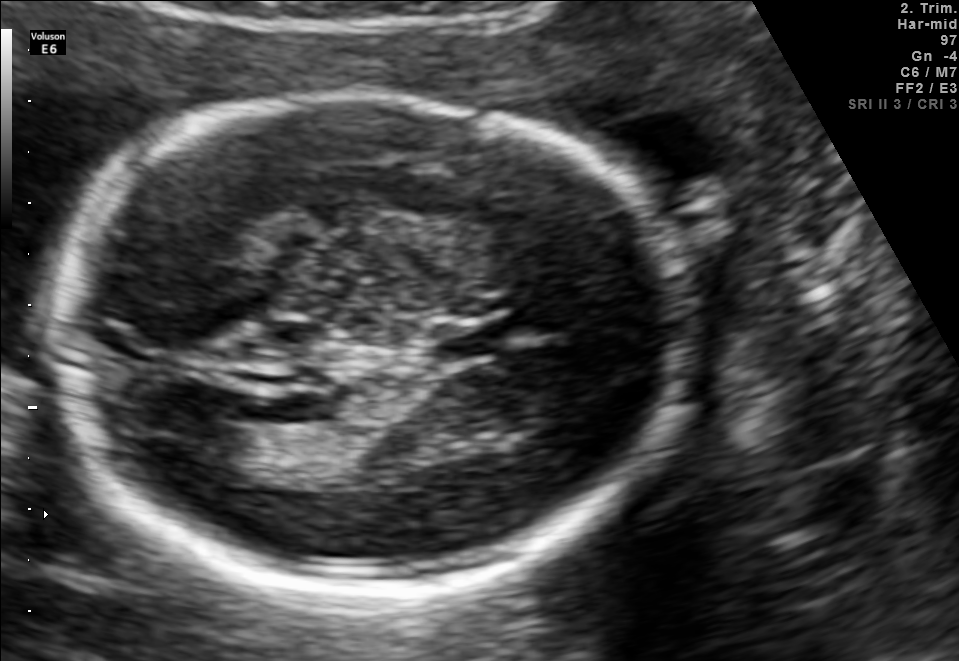
Fetal brain, trans-thalamic plane. Locate the lateral ventricle.

Lateral ventricle: [173,424,257,485]